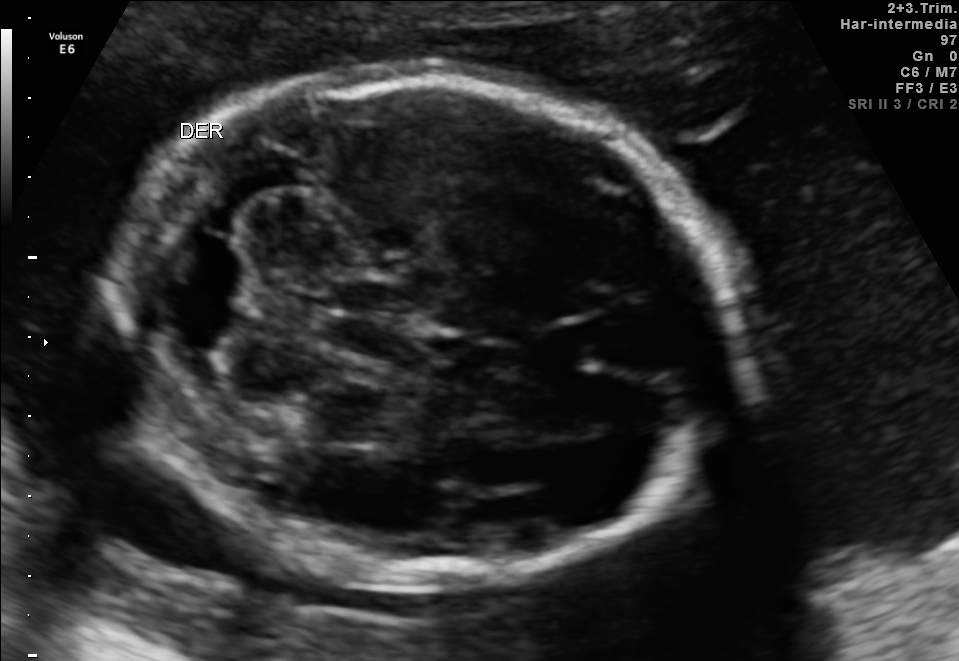
Identify the standard plane in this ultrasound image: fetal abdomen, fetal brain, fetal femur, fetal thorax, maternal cervix, or other. If it's fetal brain and one of the three standard brain planes (trans-thalamic, trans-cerebellum, trans-ventricular), name which.

Fetal brain (trans-cerebellum plane)